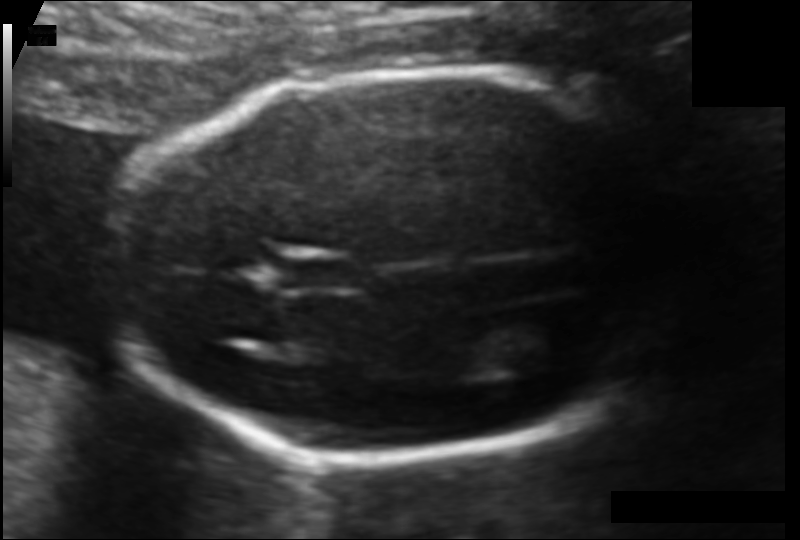
Fetal head ultrasound. Image width: 82.3 mm. Give [x1,y1,x2,y2] bounding boxes for each visible structure among: fetal head, CSP, LV.

Head: [114,71,669,464]
CSP: [279,259,352,288]
Lateral ventricle: [490,312,584,376]